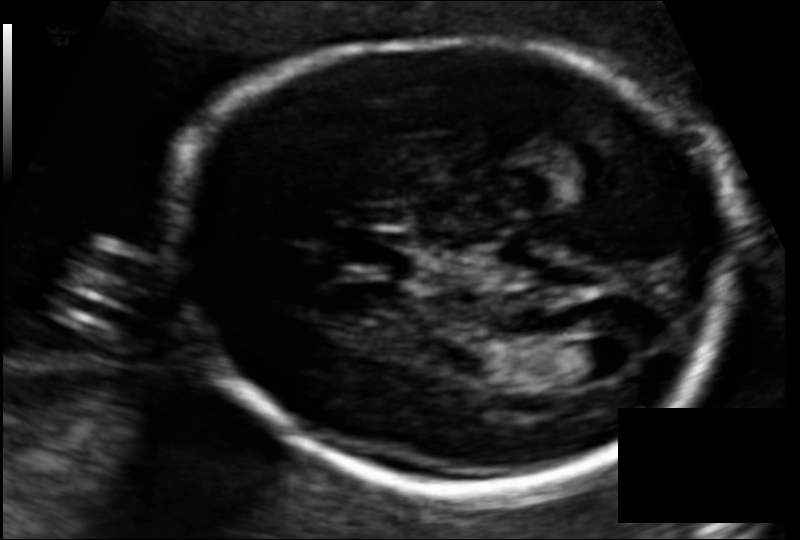
Fetal head ultrasound. Image width: 86.4 mm. Locate the lateral ventricle.

Lateral ventricle: [551,337,623,388]